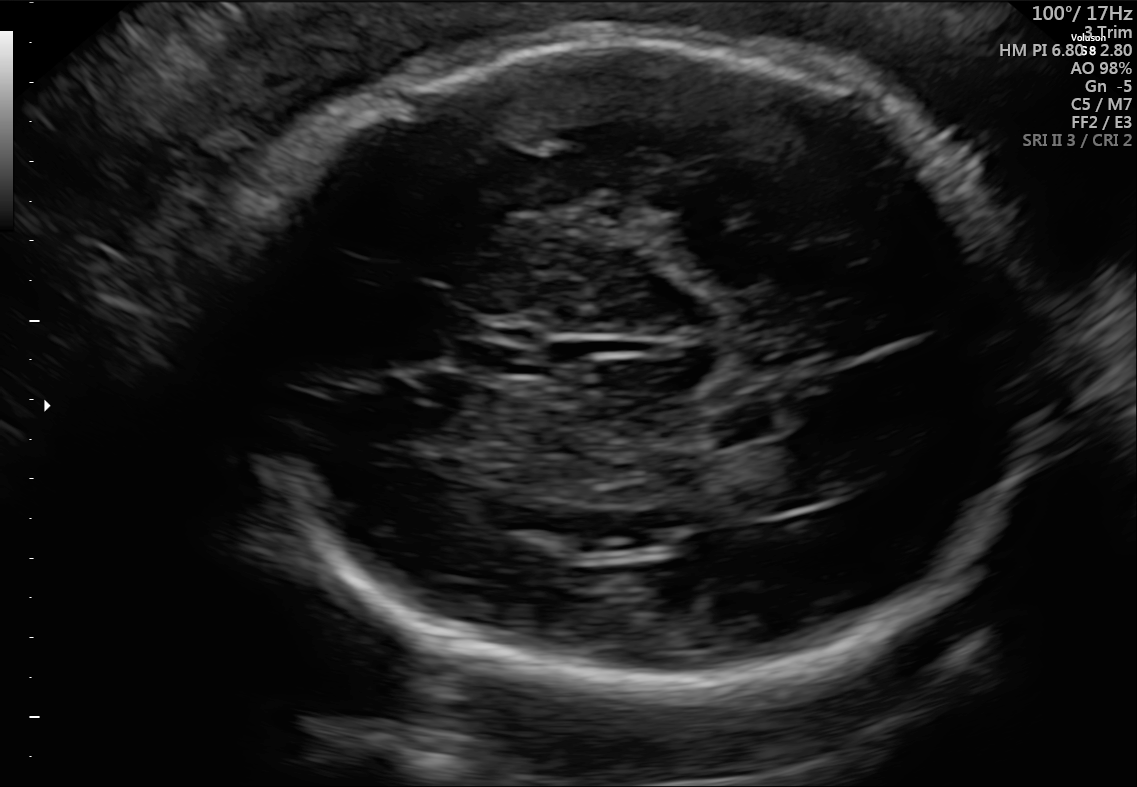
In this fetal brain, trans-thalamic plane, give bounding boxes for the head outline, cavum septum pellucidum (CSP), and lateral ventricle (LV), where visible.

Head: [210,29,1048,699]
CSP: [467,325,546,376]
Lateral ventricle: [740,424,868,518]